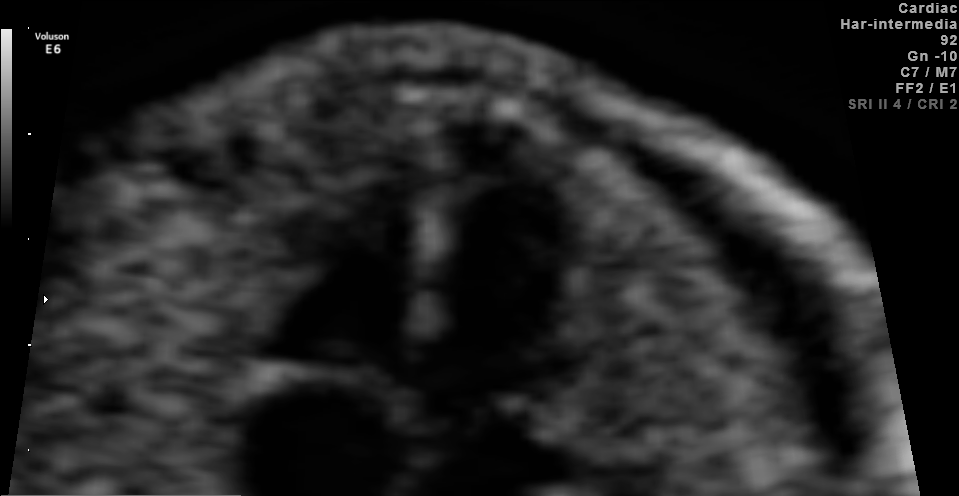
Classify this ultrasound image as one of these — fetal abdomen, fetal brain, fetal femur, fetal thorax, maternal cervix, or other. If it's fetal brain and one of the three standard brain planes (trans-thalamic, trans-cerebellum, trans-ventricular), name which.

Fetal thorax